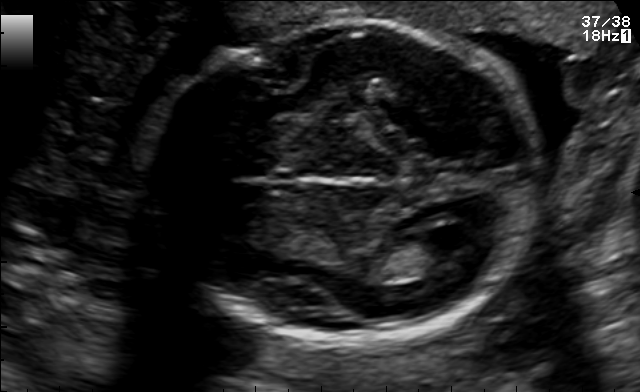
In this fetal brain, trans-ventricular plane, give the bounding box of the fetal head.

[141,9,553,351]